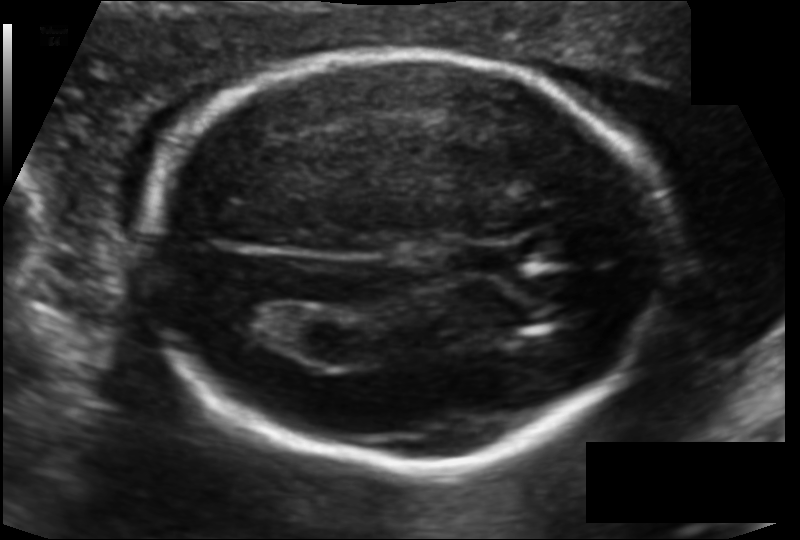
Fetal head ultrasound. Image width: 91.7 mm. Where is the fetal head?

Head bounding box: [143,54,668,466]